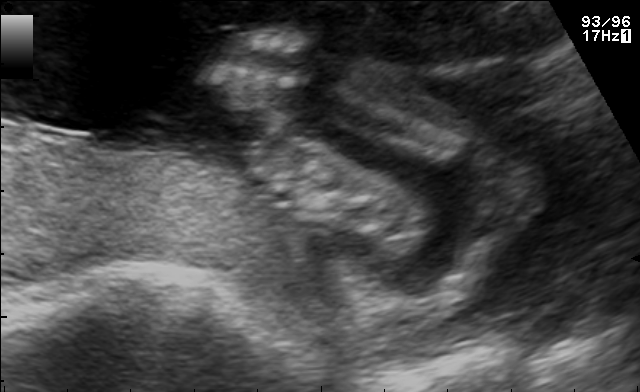
Identify the standard plane in this ultrasound image: fetal abdomen, fetal brain, fetal femur, fetal thorax, maternal cervix, or other. If it's fetal brain and one of the three standard brain planes (trans-thalamic, trans-cerebellum, trans-ventricular), name which.

Other